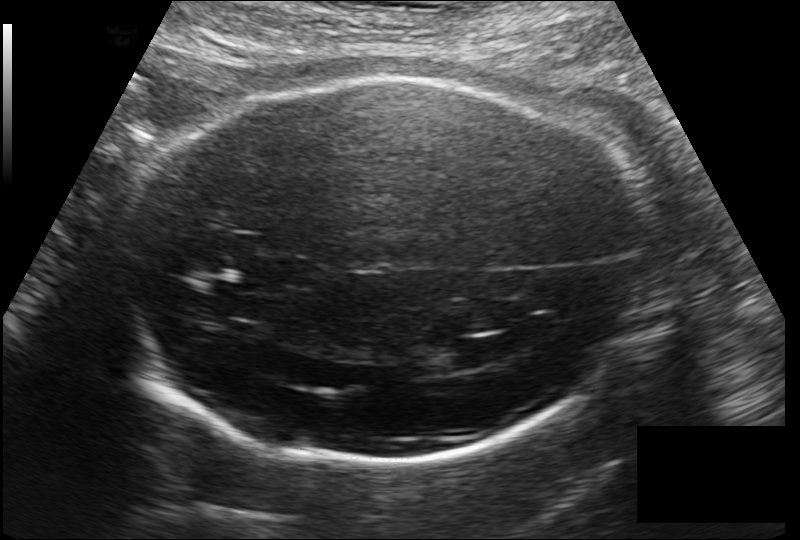
Estimate the fetal head circumference from this 2D ultrasound.

Head circumference: 263.5 mm (image width 142.0 mm).